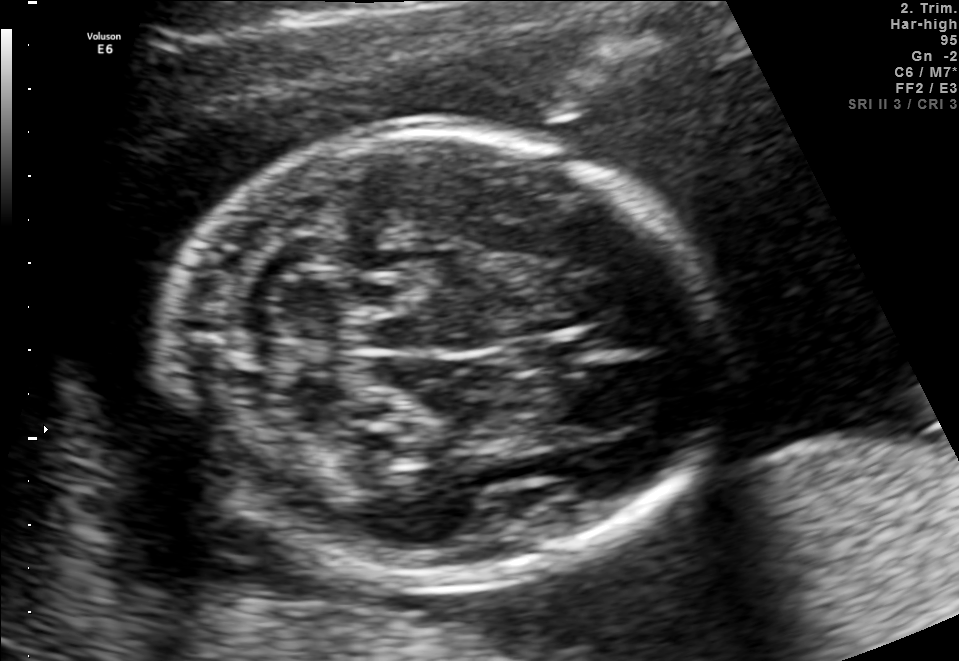
Which standard ultrasound plane is shown: fetal abdomen, fetal brain, fetal femur, fetal thorax, maternal cervix, or other? If it's fetal brain and one of the three standard brain planes (trans-thalamic, trans-cerebellum, trans-ventricular), name which.

Fetal brain (trans-cerebellum plane)